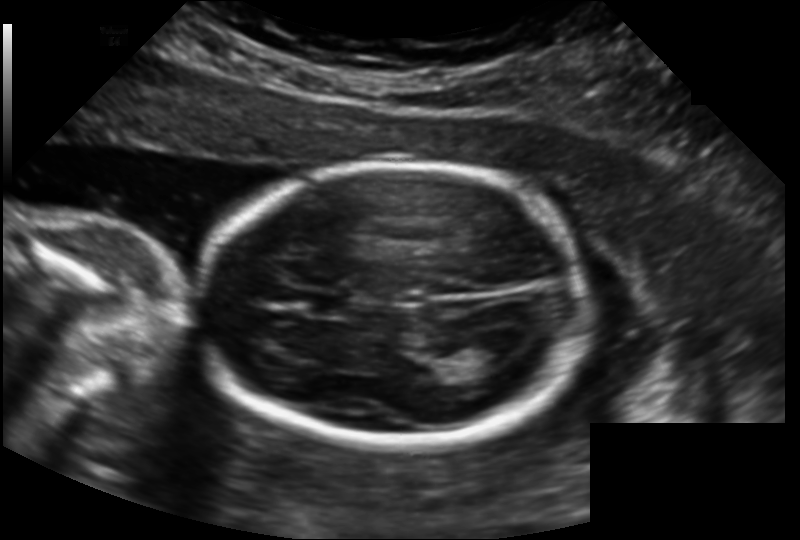
In this fetal head ultrasound, give bounding boxes for the head outline, cavum septum pellucidum (CSP), and lateral ventricle (LV), where visible. Image width: 126.2 mm.

Head: [200,163,590,448]
CSP: [310,291,355,319]
Lateral ventricle: [459,328,521,375]